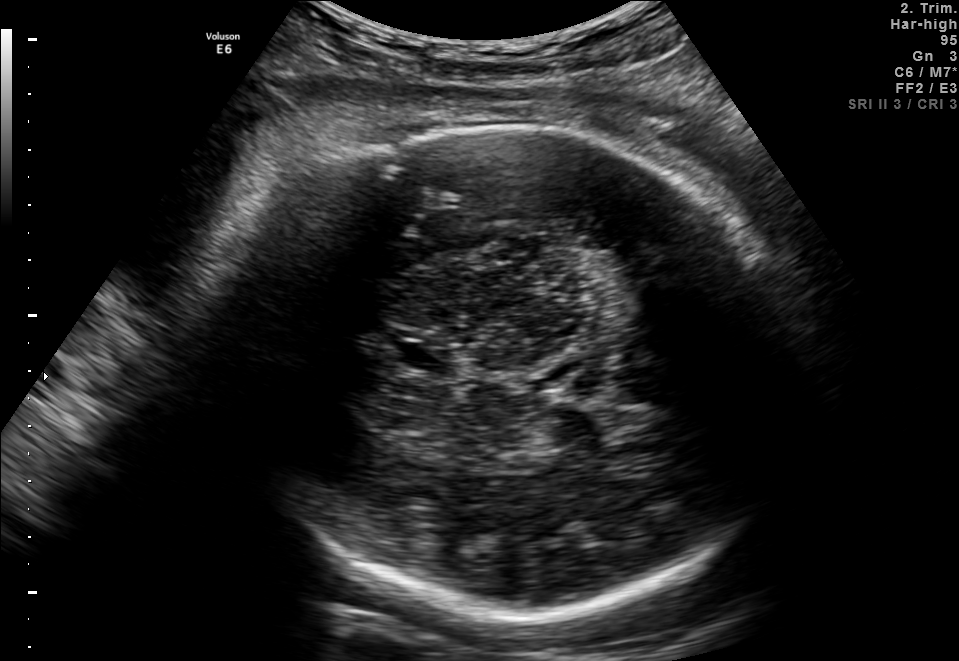
In this fetal brain, trans-thalamic plane, give the bounding box of the cavum septum pellucidum.

[400,340,455,375]